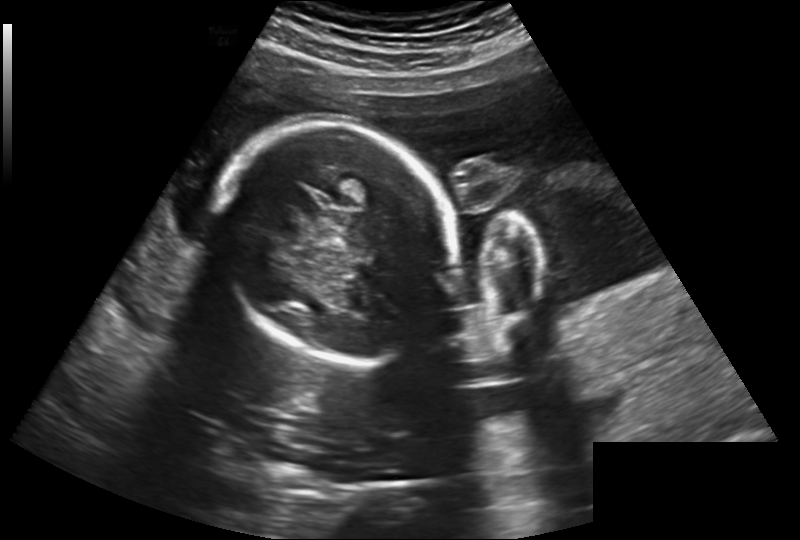
Fetal head ultrasound. Image width: 208.4 mm. Locate the fetal head and, if visible, the cavum septum pellucidum (CSP) and lateral ventricle (LV). Give bounding boxes as [x1,y1,x2,y2].

Head: [224,121,450,362]